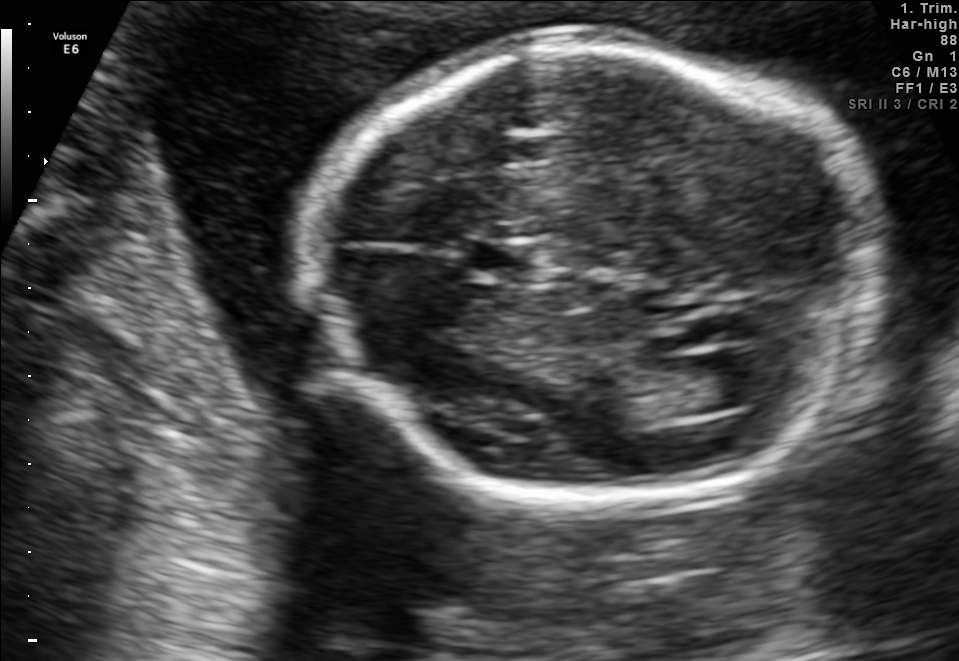
Fetal brain, trans-ventricular plane. Locate the fetal head.

Head: [298,35,897,514]